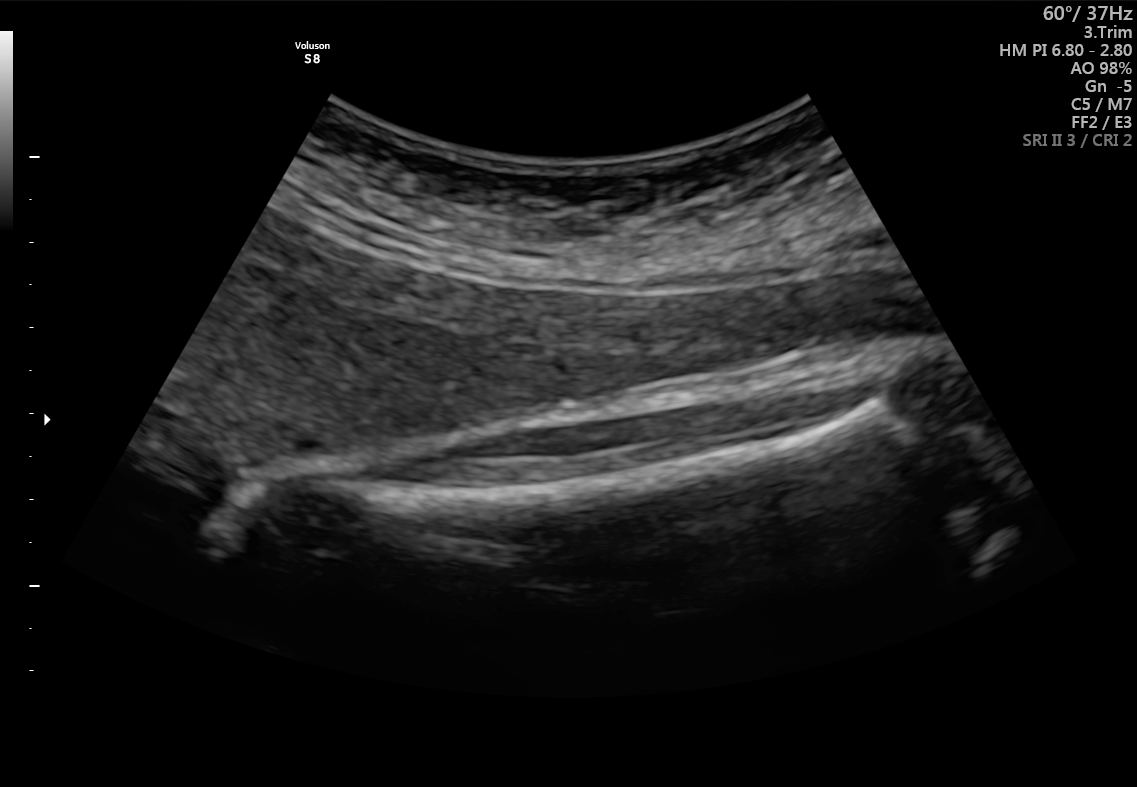
This is a 2D ultrasound frame. Does it show fetal abdomen, fetal brain, fetal femur, fetal thorax, maternal cervix, or other? If it's fetal brain and one of the three standard brain planes (trans-thalamic, trans-cerebellum, trans-ventricular), name which.

Fetal femur